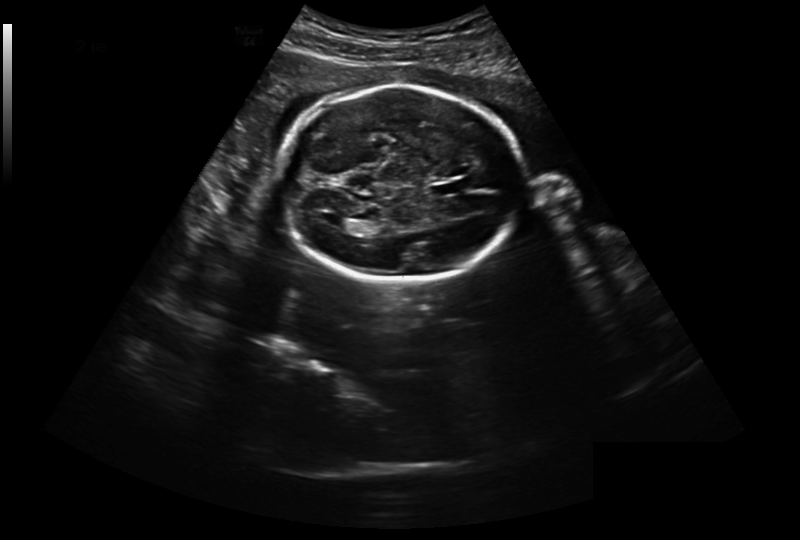
In this fetal head ultrasound, give the bounding box of the cavum septum pellucidum. Image width: 241.1 mm.

[431,178,466,198]